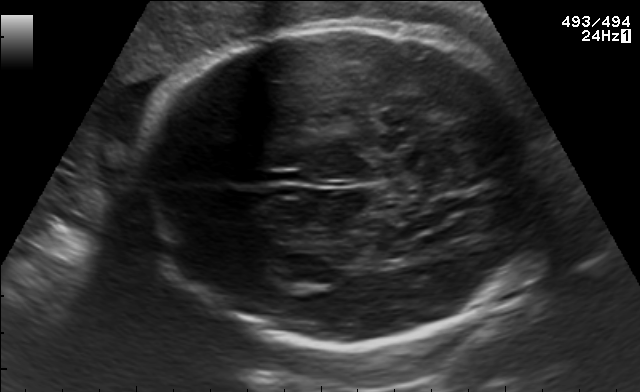
In this fetal brain, trans-thalamic plane, give bounding boxes for the head outline, cavum septum pellucidum (CSP), and lateral ventricle (LV), where visible.

Head: [133,22,548,348]
Lateral ventricle: [277,255,331,283]